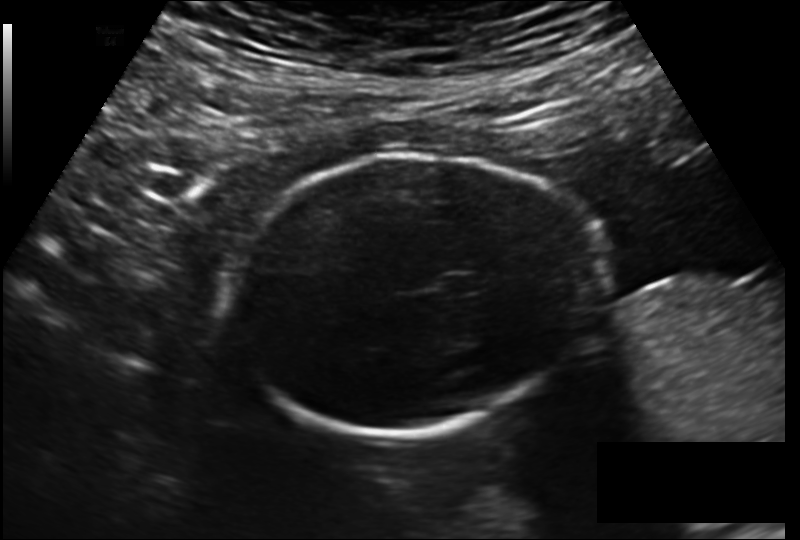
Measure the fetal head circumference shown in this ultrasound image. Image width: 142.1 mm.

Head circumference: 189.2 mm.